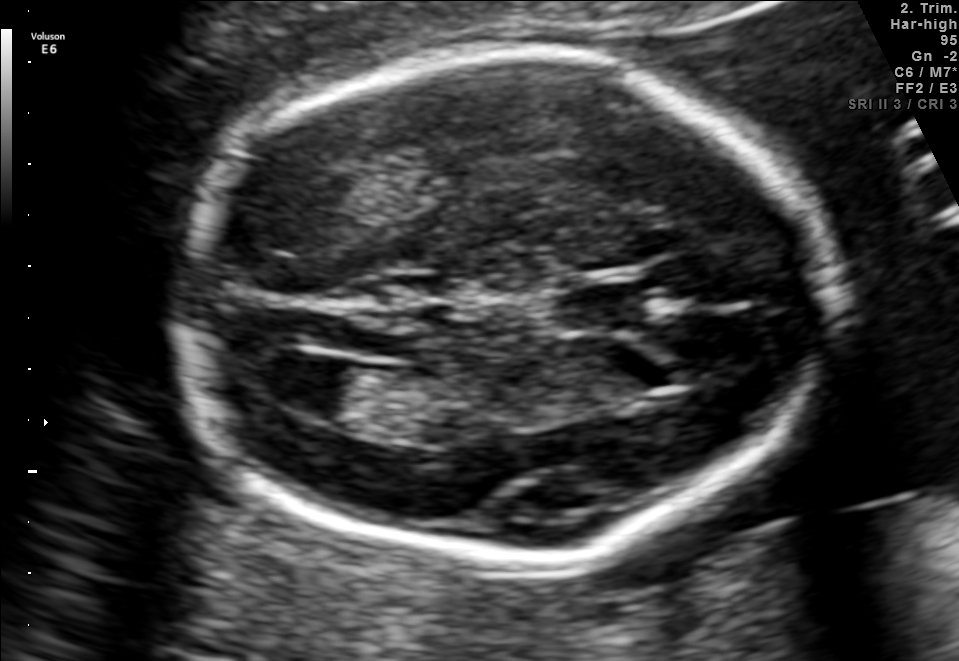
Fetal brain, trans-ventricular plane. Locate the lateral ventricle.

Lateral ventricle: [258,341,369,430]